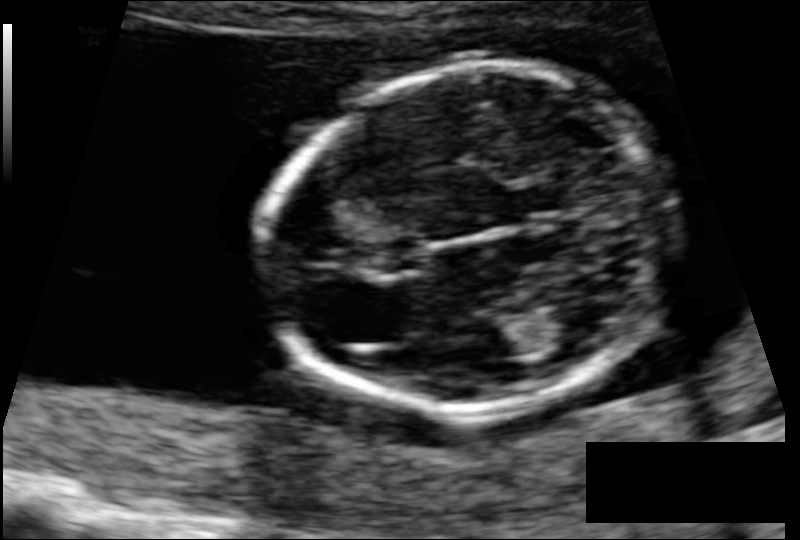
In this fetal head ultrasound, give the bounding box of the fetal head. Image width: 70.5 mm.

[263,68,674,418]